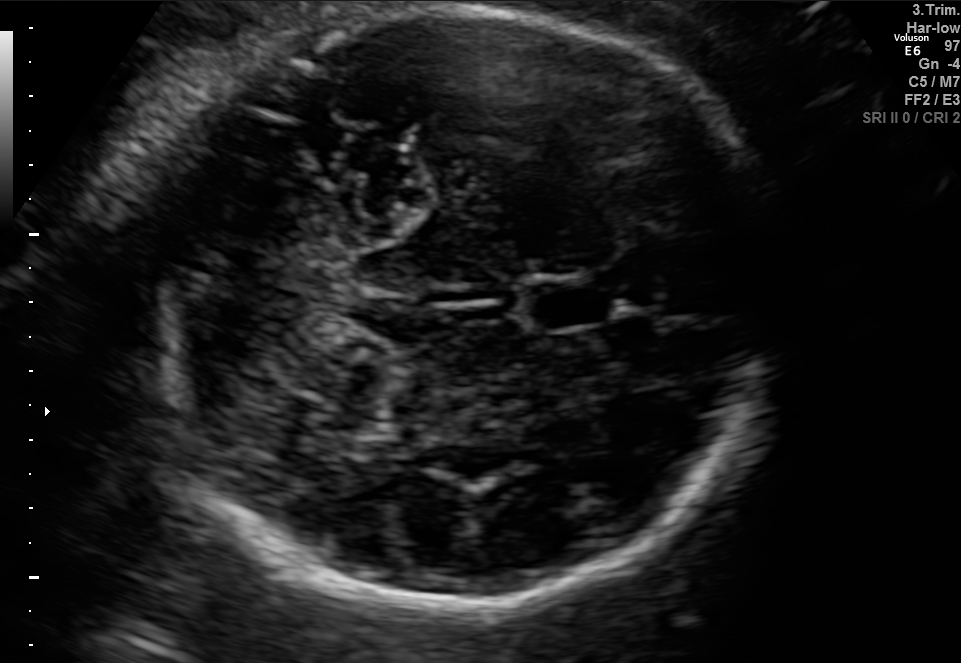
Which standard ultrasound plane is shown: fetal abdomen, fetal brain, fetal femur, fetal thorax, maternal cervix, or other? If it's fetal brain and one of the three standard brain planes (trans-thalamic, trans-cerebellum, trans-ventricular), name which.

Fetal brain (trans-cerebellum plane)